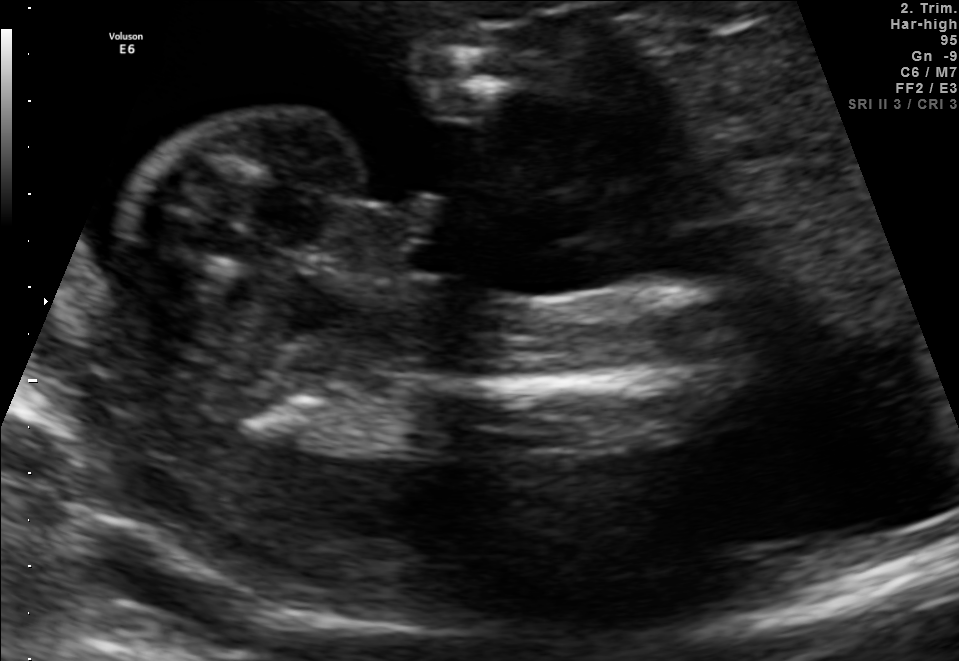
This is a 2D ultrasound frame. Does it show fetal abdomen, fetal brain, fetal femur, fetal thorax, maternal cervix, or other? If it's fetal brain and one of the three standard brain planes (trans-thalamic, trans-cerebellum, trans-ventricular), name which.

Fetal femur